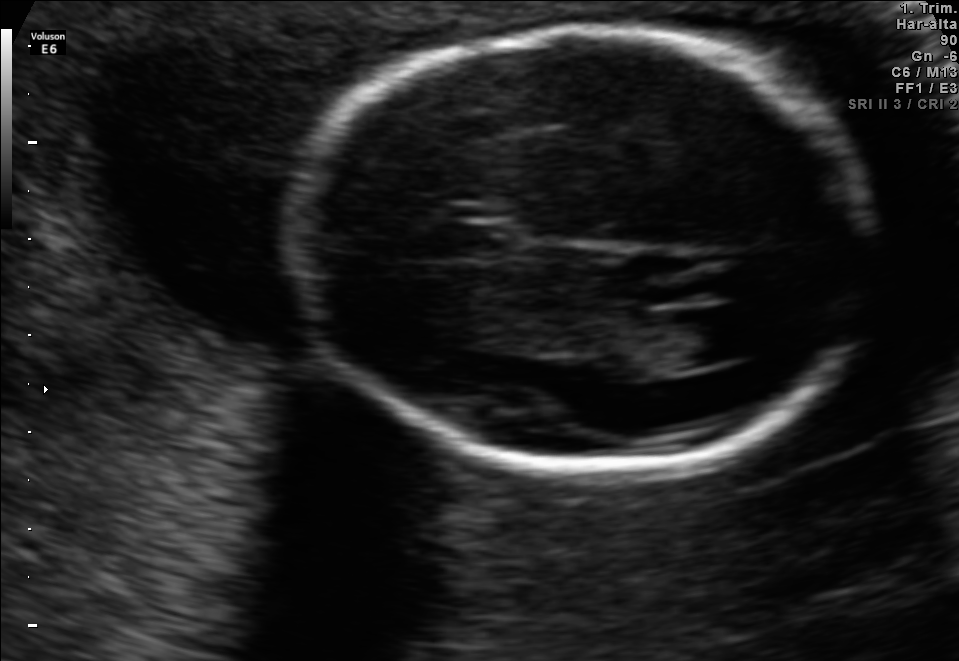
In this fetal brain, trans-ventricular plane, give the bounding box of the lateral ventricle.

[651,300,763,375]